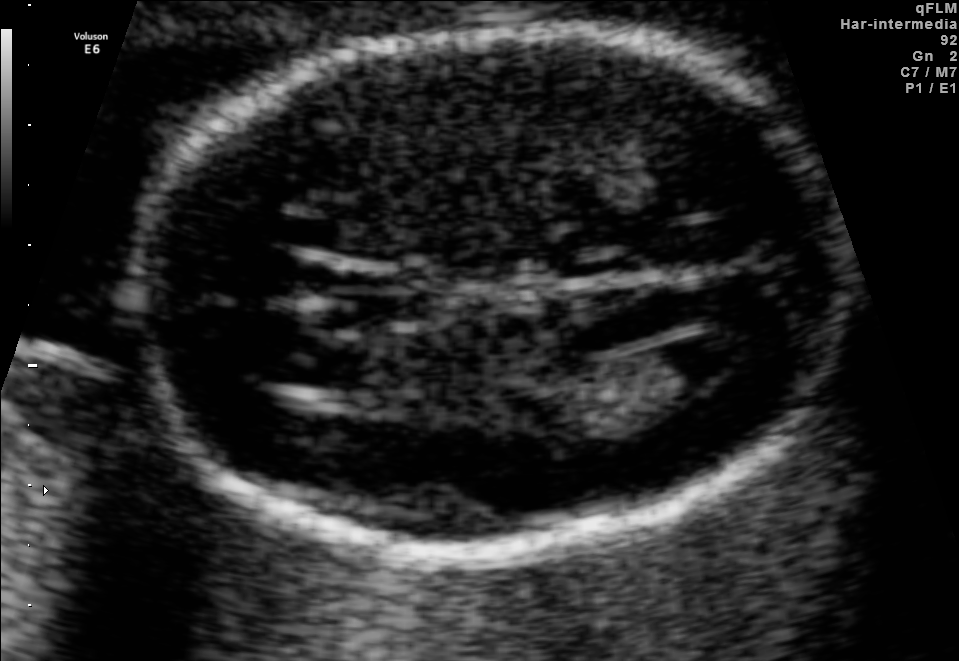
This is a 2D ultrasound frame. Does it show fetal abdomen, fetal brain, fetal femur, fetal thorax, maternal cervix, or other? If it's fetal brain and one of the three standard brain planes (trans-thalamic, trans-cerebellum, trans-ventricular), name which.

Fetal brain (trans-ventricular plane)